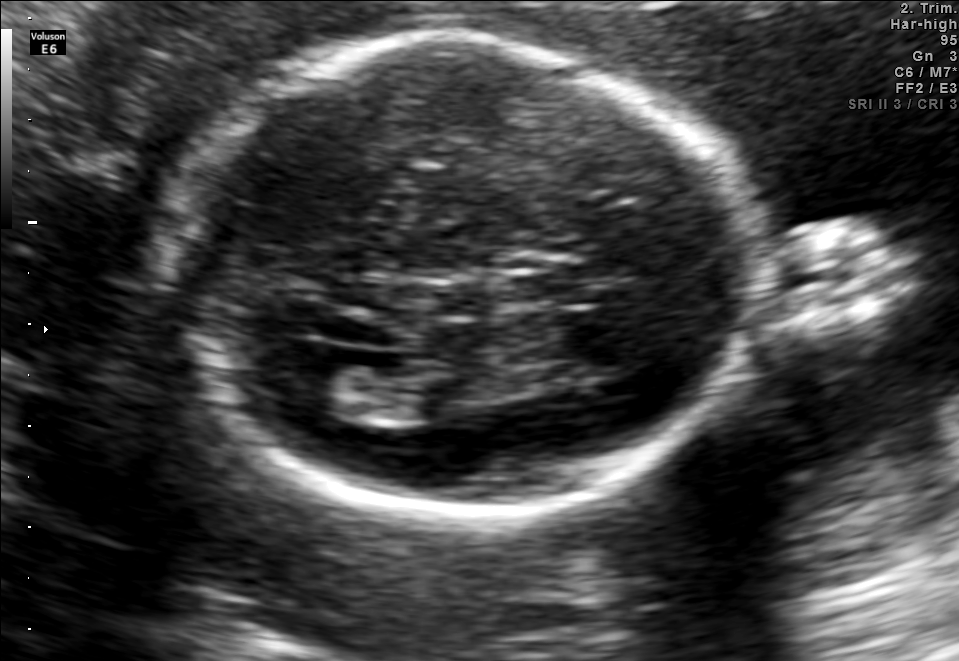
Fetal brain, trans-ventricular plane. Locate the lateral ventricle.

Lateral ventricle: [256,341,362,417]